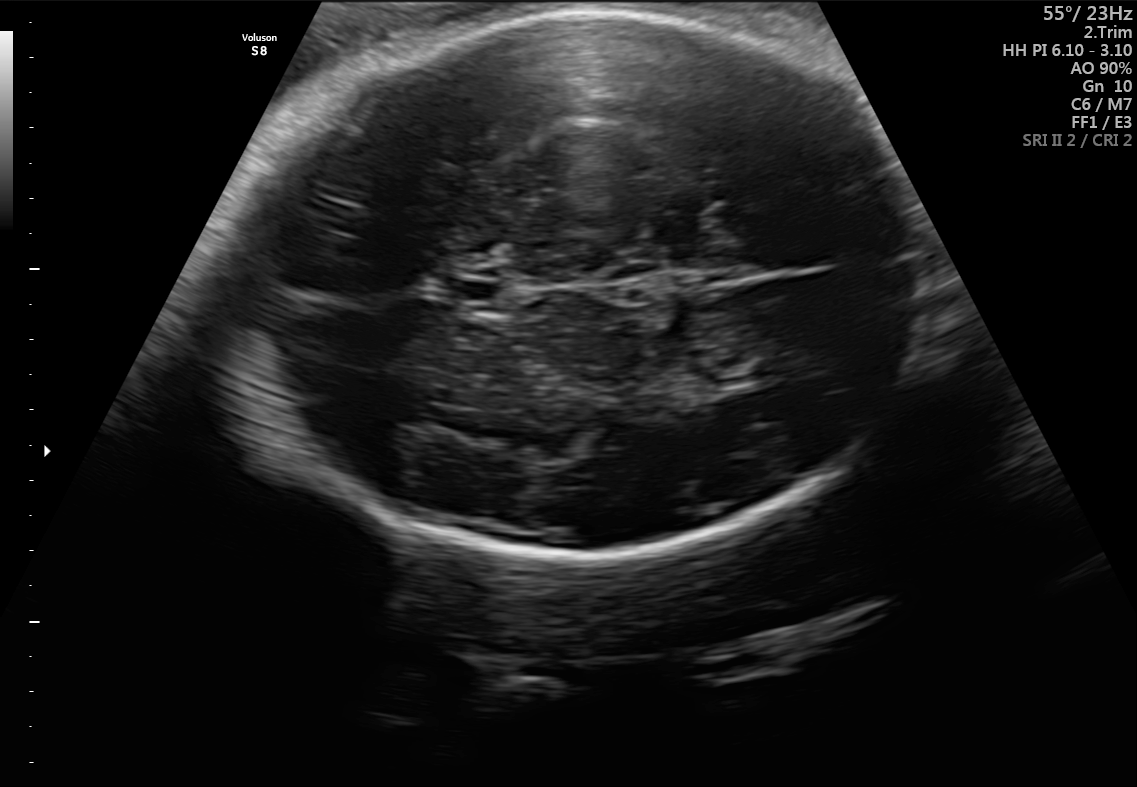
Classify this ultrasound image as one of these — fetal abdomen, fetal brain, fetal femur, fetal thorax, maternal cervix, or other. If it's fetal brain and one of the three standard brain planes (trans-thalamic, trans-cerebellum, trans-ventricular), name which.

Fetal brain (trans-thalamic plane)